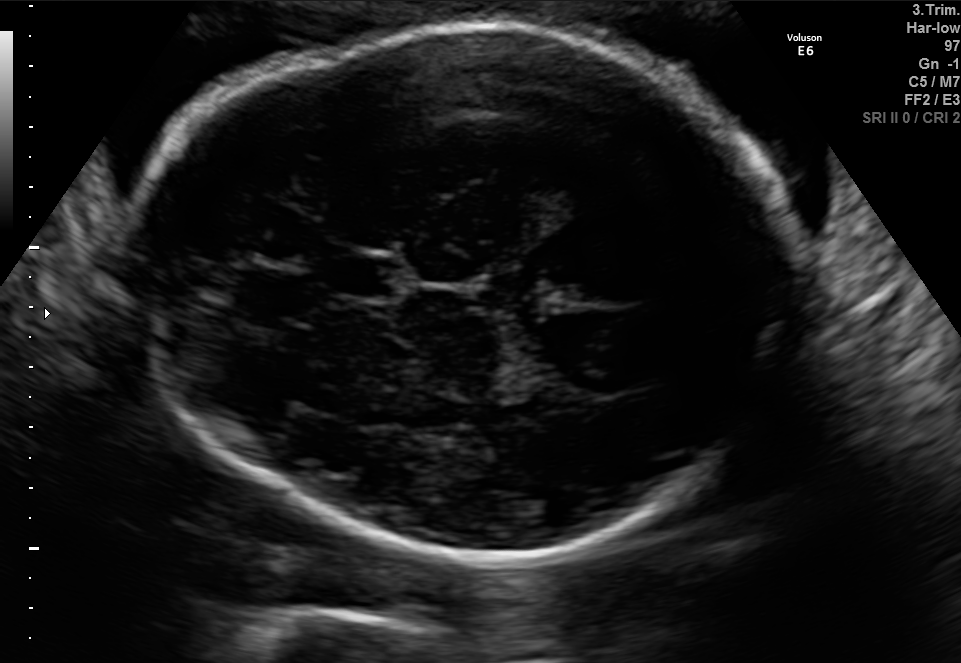
Fetal brain, trans-thalamic plane. Locate the fetal head.

Head: [121,24,800,561]